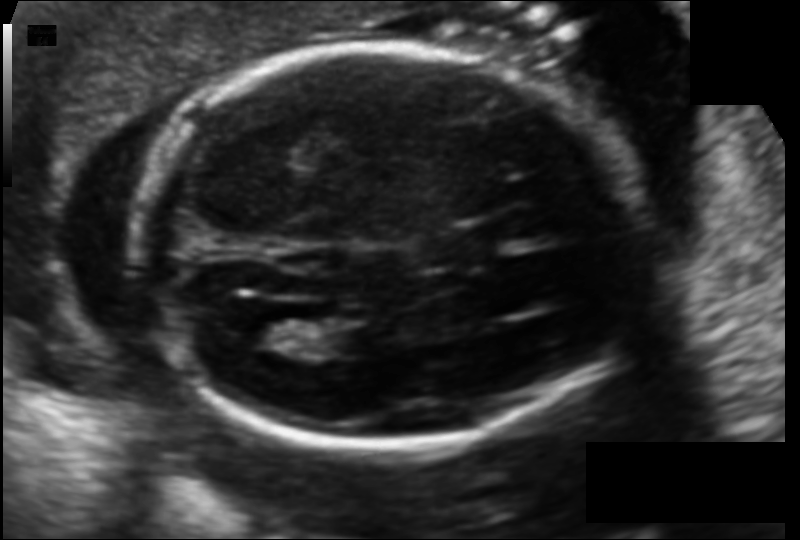
Fetal head ultrasound. Image width: 96.5 mm. Where is the lateral ventricle?

Lateral ventricle bounding box: [243,314,301,353]